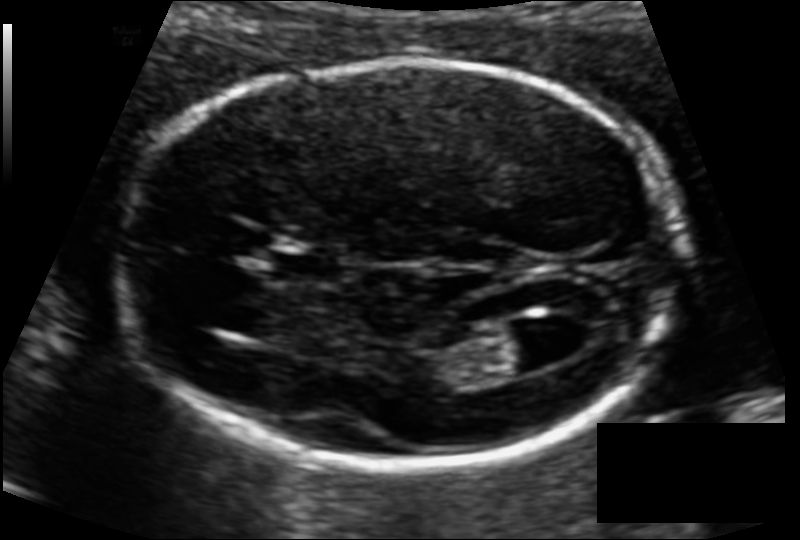
From this fetal ultrasound, estimate the head circumference (image width 83.4 mm).

Head circumference: 163.4 mm.